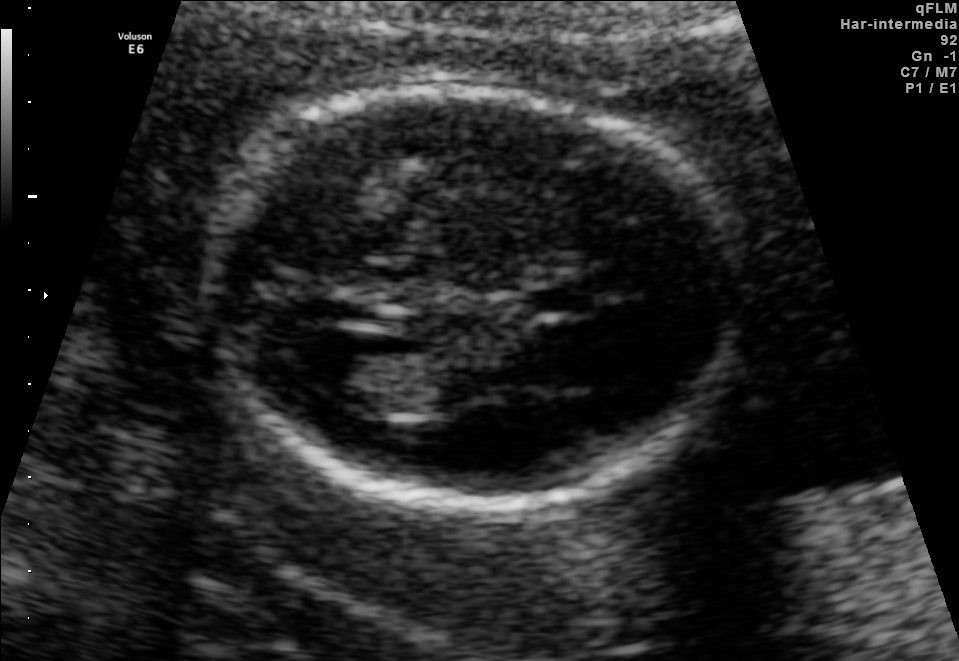
Fetal brain, trans-ventricular plane. Where is the cavum septum pellucidum?

CSP bounding box: [523,288,597,313]